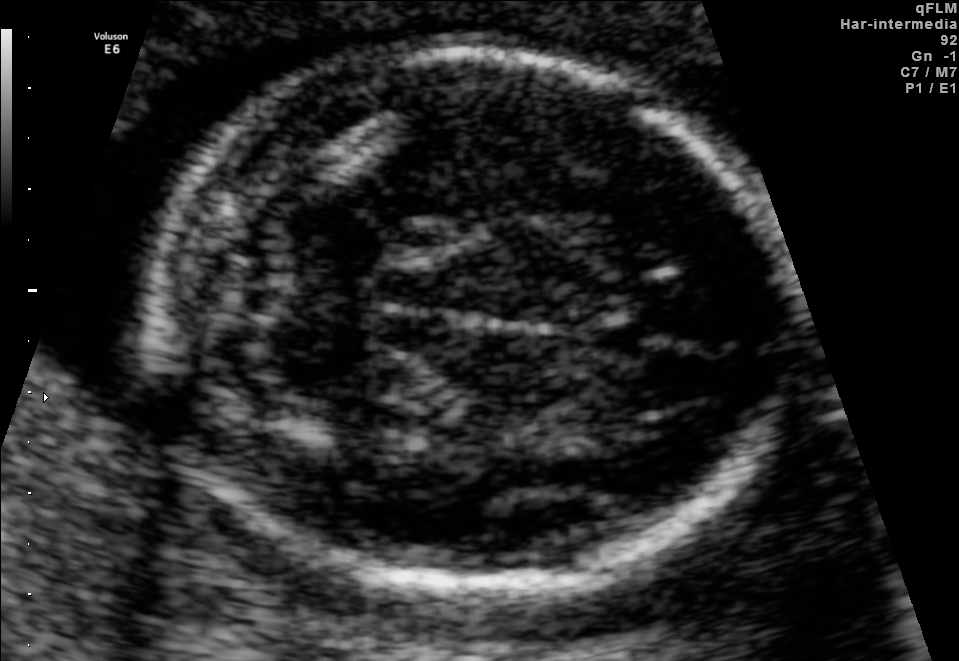
In this fetal brain, trans-cerebellum plane, give bounding boxes for the head outline, cavum septum pellucidum (CSP), and lateral ventricle (LV), where visible.

Head: [154,47,799,600]